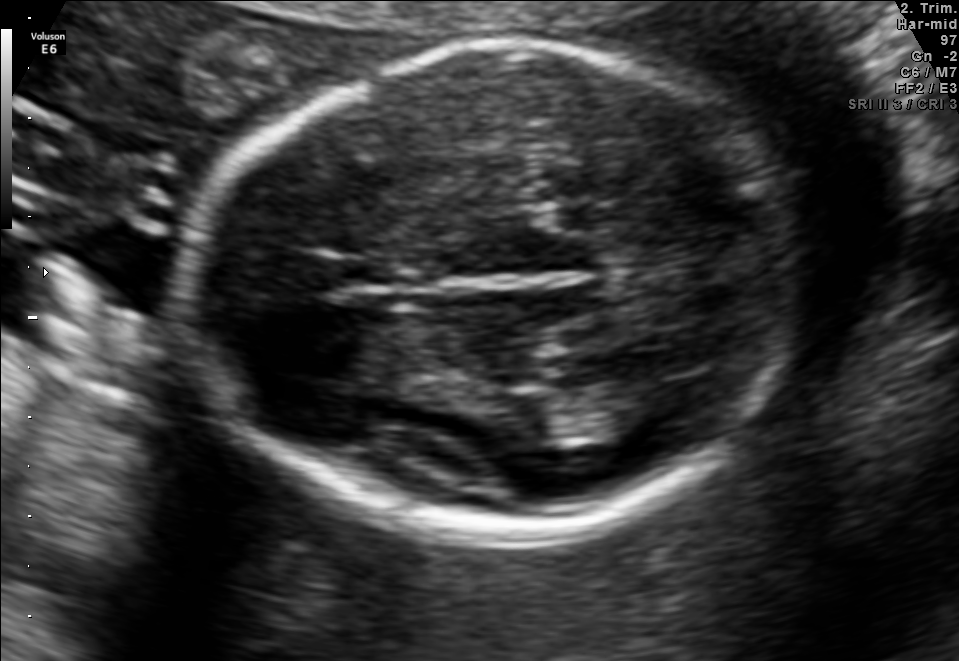
Fetal brain, trans-thalamic plane. Locate the fetal head.

Head: [177,45,794,534]